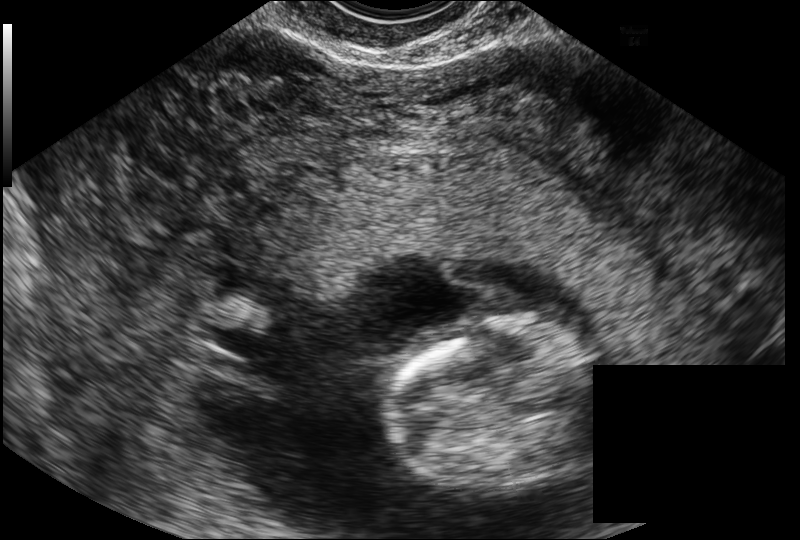
Fetal head ultrasound. Image width: 90.9 mm. Locate the fetal head and, if visible, the cavum septum pellucidum (CSP) and lateral ventricle (LV). Give bounding boxes as [x1,y1,x2,y2].

Head: [384,319,593,489]